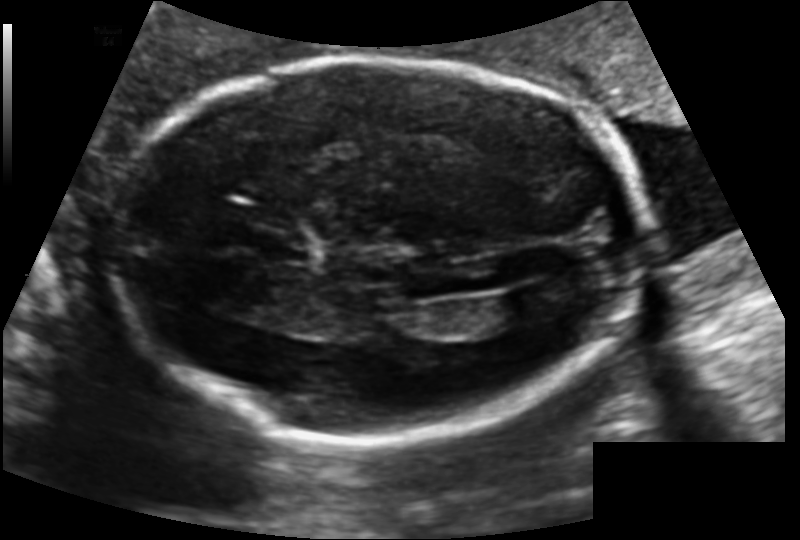
From this fetal ultrasound, estimate the head circumference (image width 105.0 mm).

Head circumference: 198.7 mm.